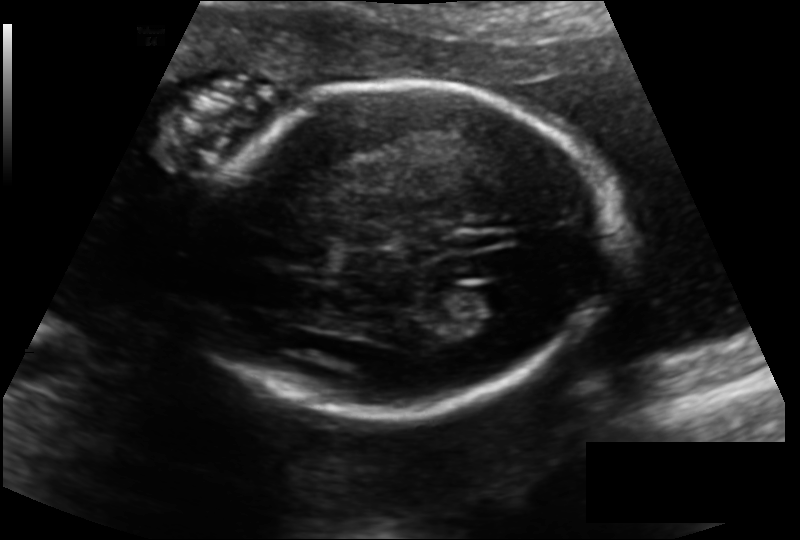
In this fetal head ultrasound, give the bounding box of the lateral ventricle. Image width: 115.4 mm.

[454,279,522,323]